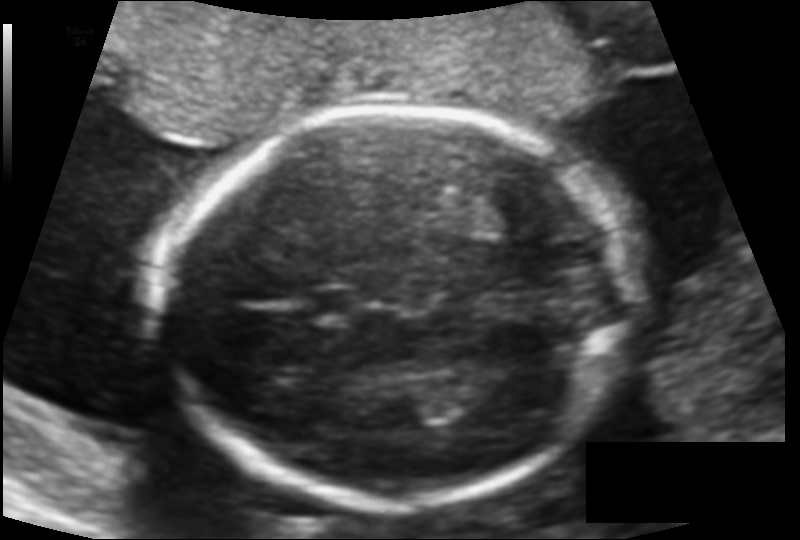
Measure the fetal head circumference shown in this ultrasound image. Image width: 97.0 mm.

Head circumference: 169.7 mm.